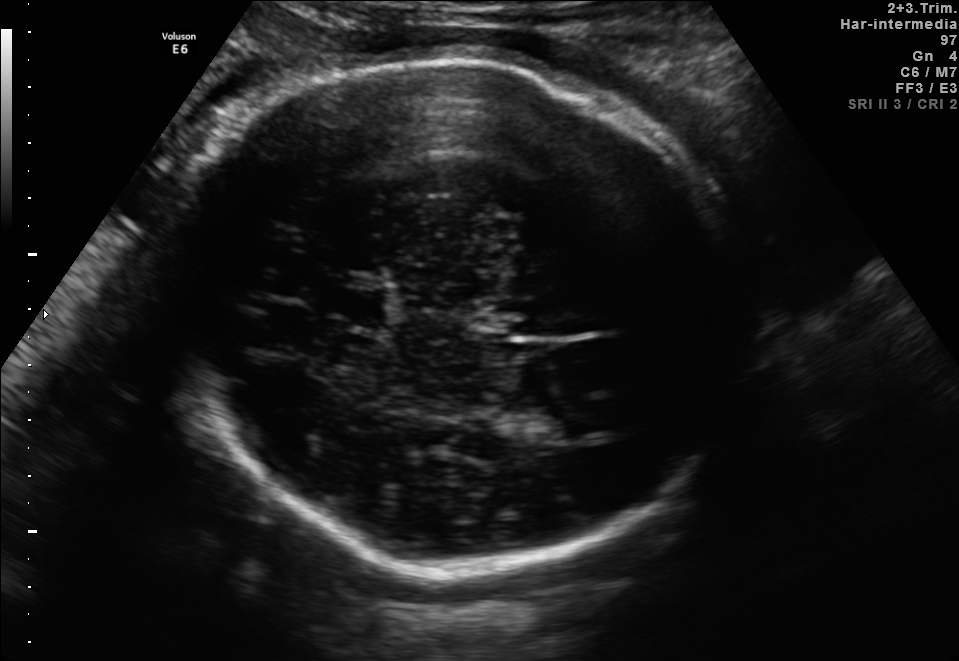
In this fetal brain, trans-thalamic plane, give bounding boxes for the head outline, cavum septum pellucidum (CSP), and lateral ventricle (LV), where visible.

Head: [157,56,734,563]
CSP: [337,286,387,330]
Lateral ventricle: [544,397,616,441]